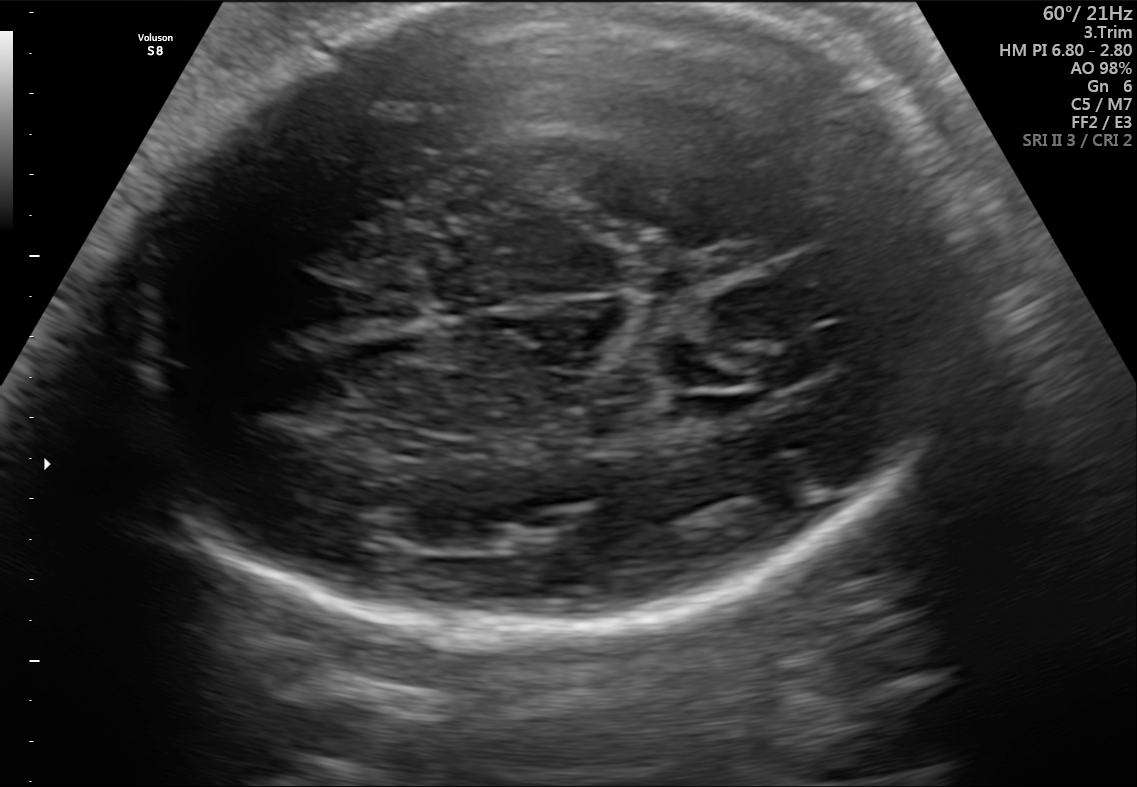
Fetal brain, trans-ventricular plane. Give [x1,y1,x2,y2] bounding boxes for each visible structure among: fetal head, CSP, LV.

Head: [98,4,986,638]